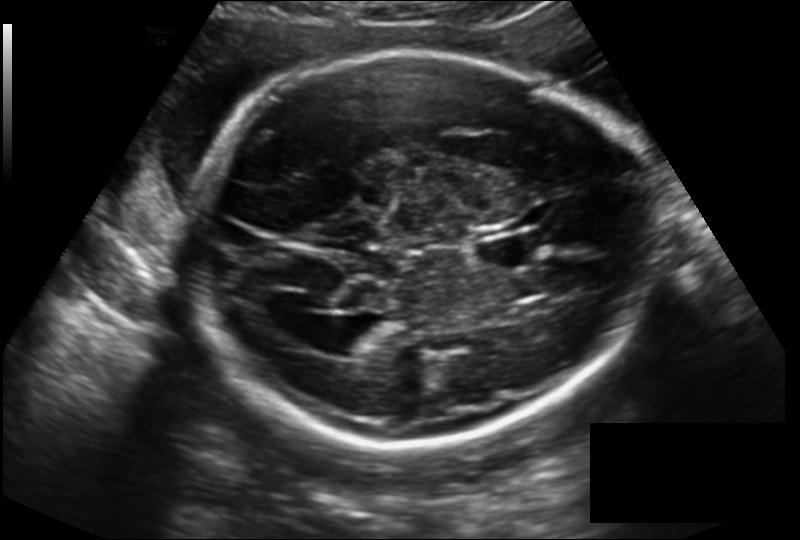
What is the fetal head circumference? Image width is 155.0 mm.

270.3 mm